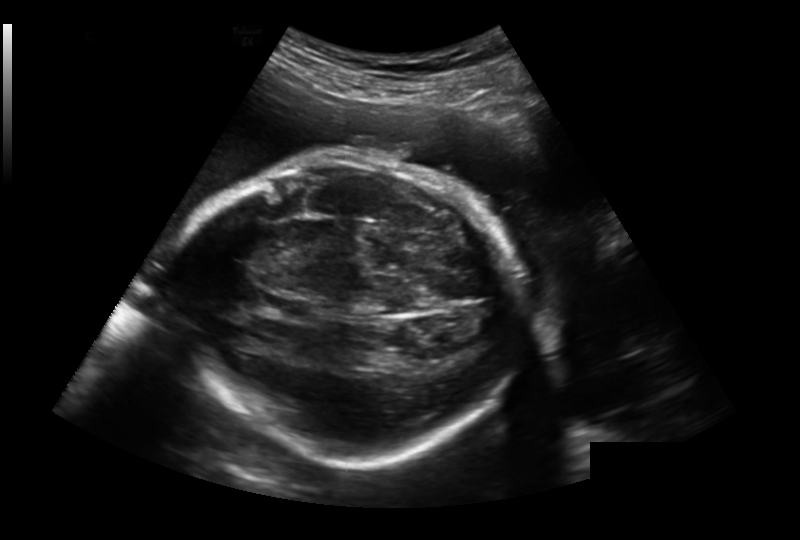
Fetal head ultrasound. Image width: 206.8 mm. Give [x1,y1,x2,y2] bounding boxes for each visible structure among: fetal head, CSP, LV.

Head: [176,158,519,460]